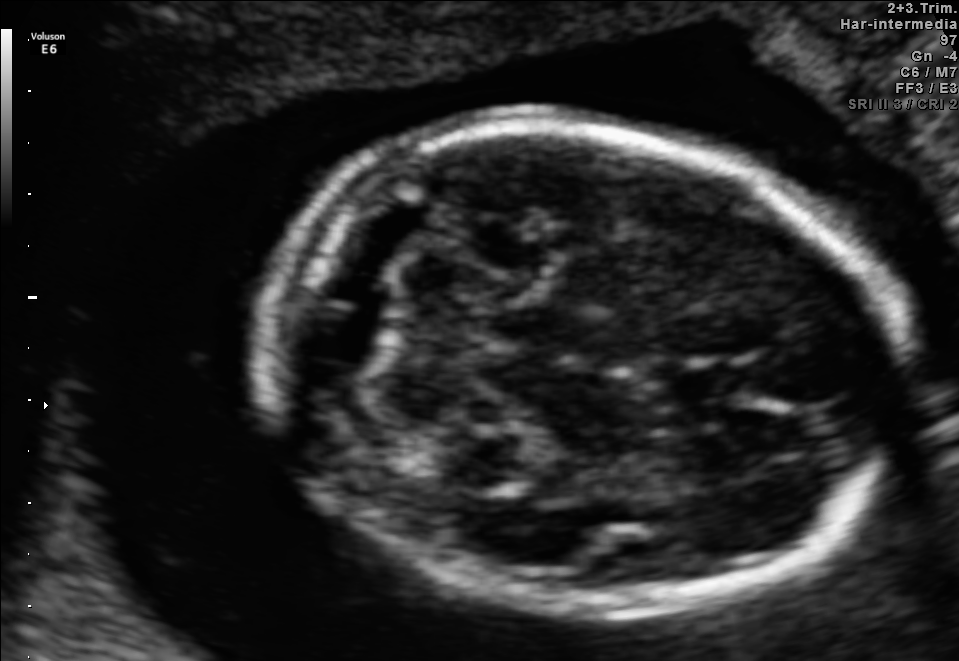
Fetal brain, trans-cerebellum plane. Locate the fetal head and, if visible, the cavum septum pellucidum (CSP) and lateral ventricle (LV). Give bounding boxes as [x1,y1,x2,y2].

Head: [260,127,909,614]
CSP: [663,355,752,407]